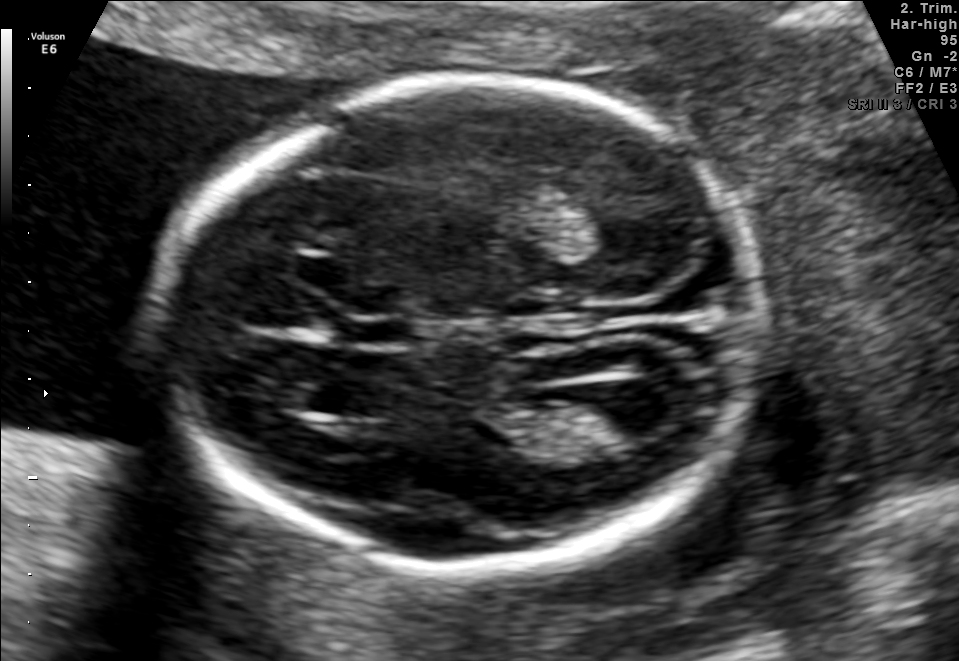
Fetal brain, trans-ventricular plane. Where is the fetal head?

Head bounding box: [145,71,780,580]